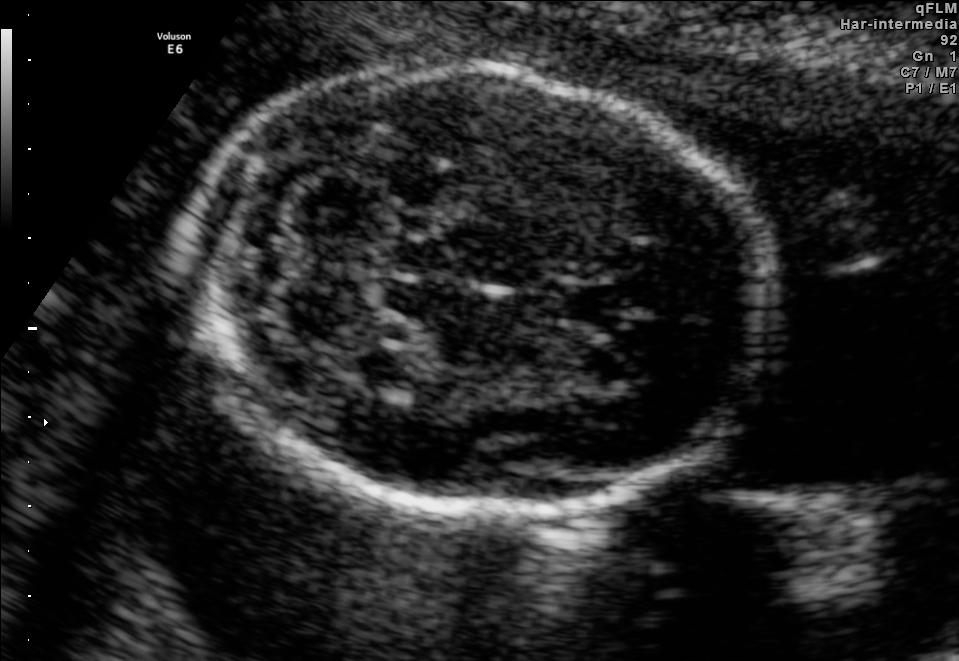
Fetal brain, trans-cerebellum plane. Give [x1,y1,x2,y2] bounding boxes for each visible structure among: fetal head, CSP, LV.

Head: [191,65,772,512]
CSP: [544,279,621,329]